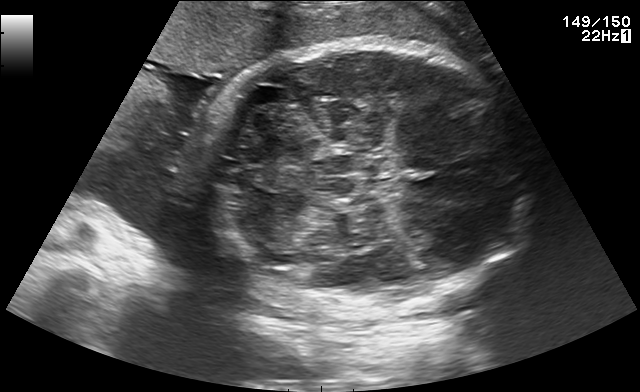
In this fetal brain, trans-cerebellum plane, give the bounding box of the fetal head.

[202,41,528,308]